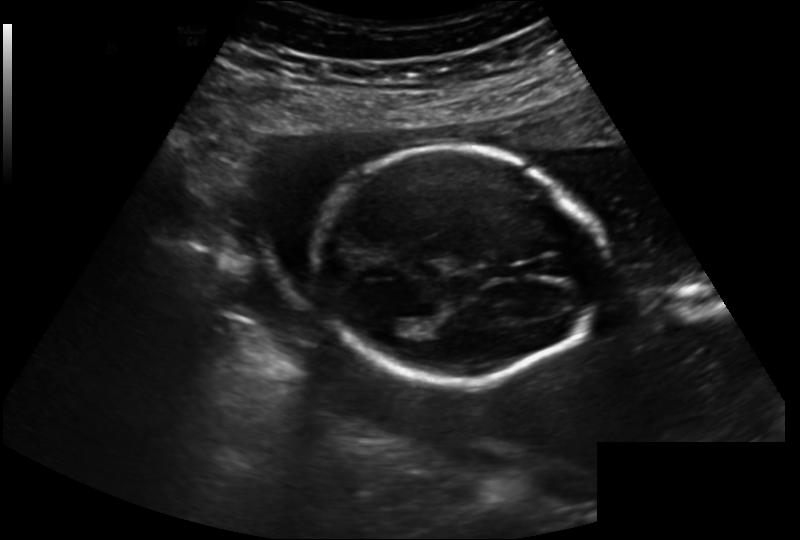
Fetal head ultrasound. Image width: 161.6 mm. Give [x1,y1,x2,y2] bounding boxes for each visible structure among: fetal head, CSP, LV.

Head: [312,146,601,382]